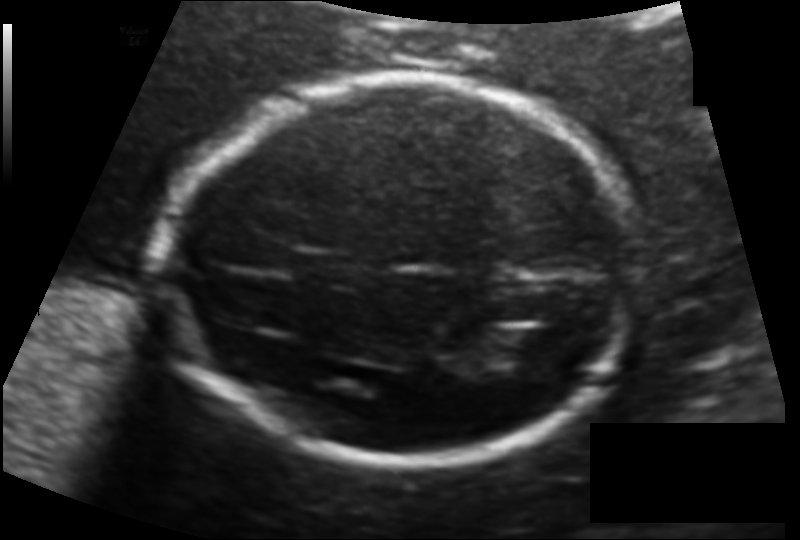
Fetal head ultrasound. Image width: 98.0 mm. Where is the lateral ventricle?

Lateral ventricle bounding box: [502,330,556,362]